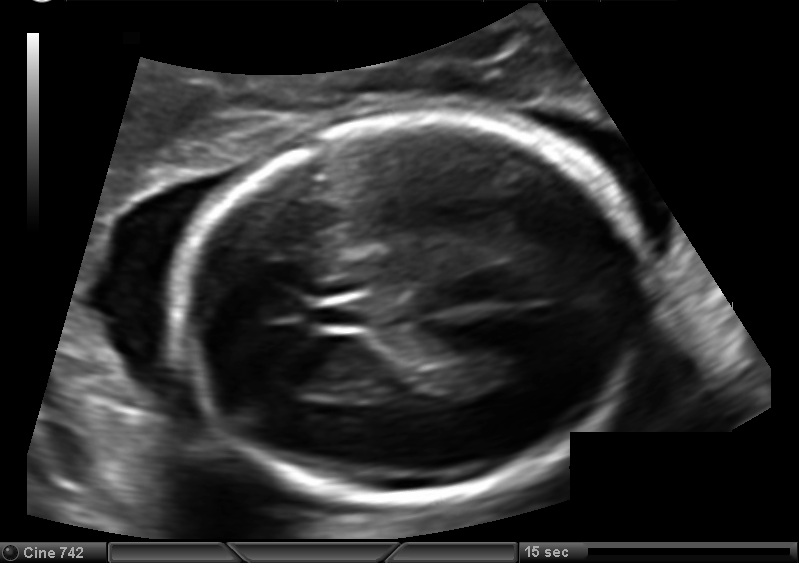
Measure the fetal head circumference shown in this ultrasound image. Image width: 101.4 mm.

Head circumference: 178.4 mm.